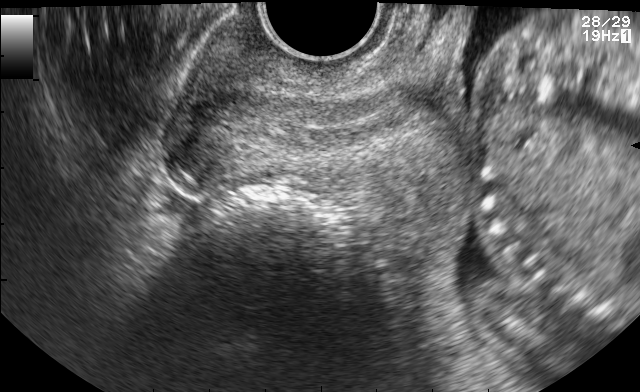
Which standard ultrasound plane is shown: fetal abdomen, fetal brain, fetal femur, fetal thorax, maternal cervix, or other? If it's fetal brain and one of the three standard brain planes (trans-thalamic, trans-cerebellum, trans-ventricular), name which.

Maternal cervix